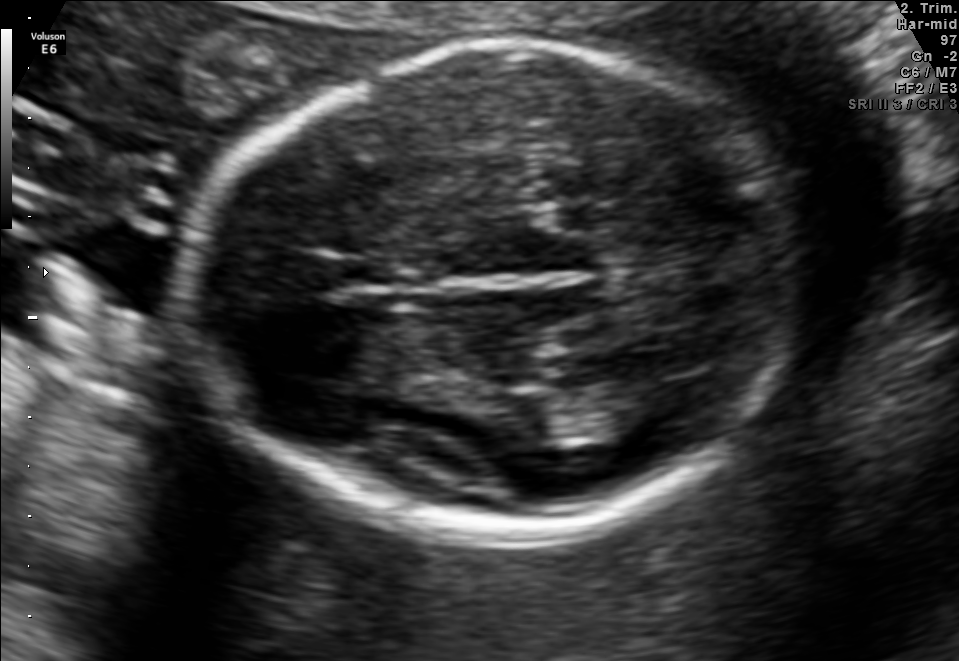
Fetal brain, trans-thalamic plane. Locate the lateral ventricle.

Lateral ventricle: [598,372,708,441]